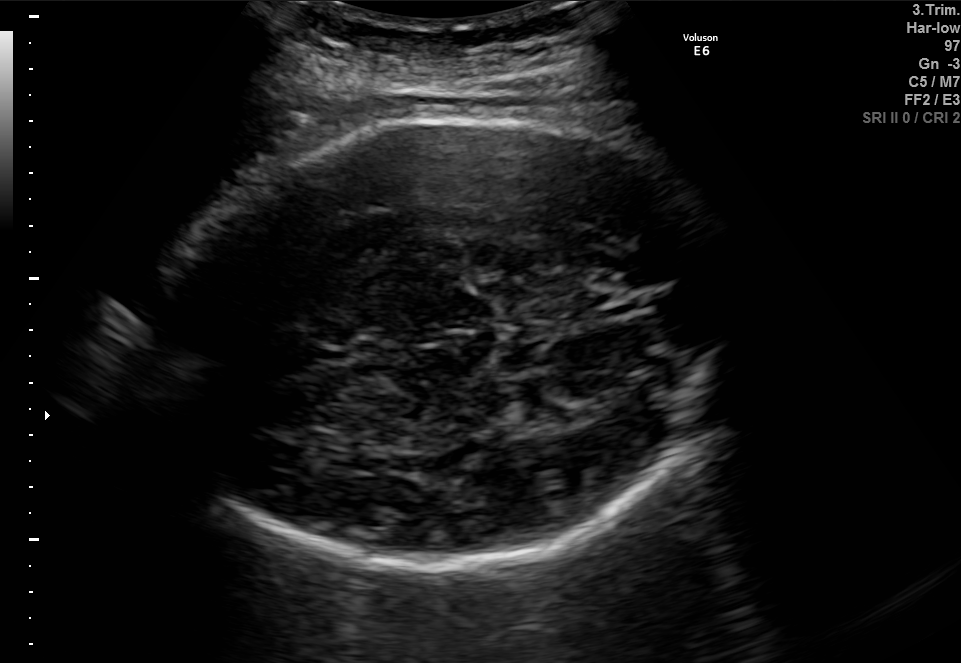
In this fetal brain, trans-thalamic plane, give bounding boxes for the head outline, cavum septum pellucidum (CSP), and lateral ventricle (LV), where visible.

Head: [147,111,734,564]